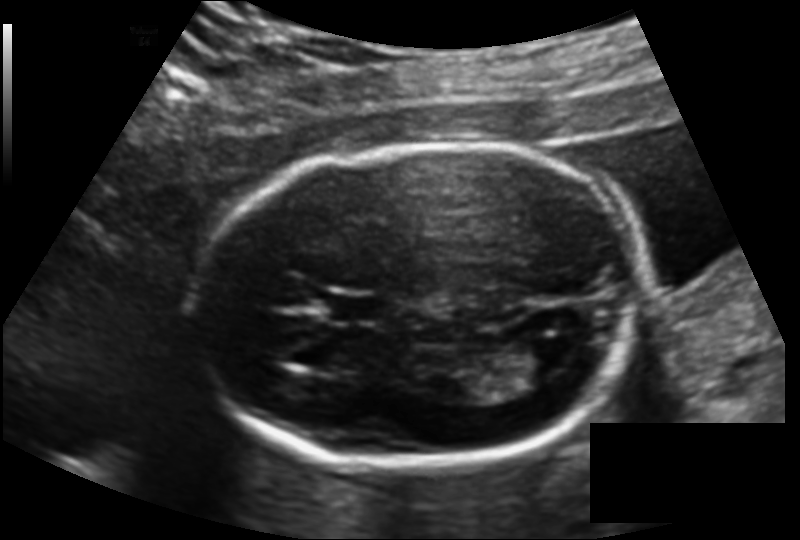
In this fetal head ultrasound, give the bounding box of the cavum septum pellucidum. Image width: 109.3 mm.

[327,296,381,323]